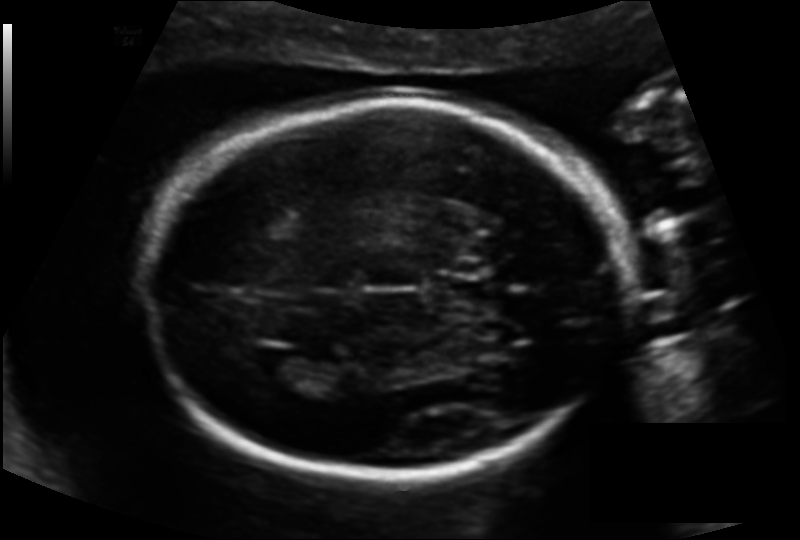
Fetal head ultrasound. Image width: 107.7 mm. Where is the lateral ventricle?

Lateral ventricle bounding box: [241,338,315,392]